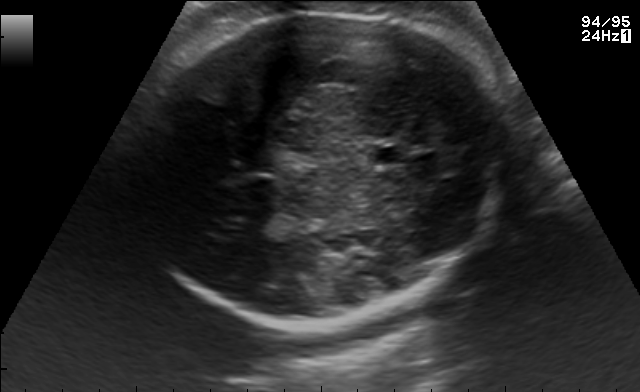
In this fetal brain, trans-thalamic plane, give bounding boxes for the head outline, cavum septum pellucidum (CSP), and lateral ventricle (LV), where visible.

Head: [133,11,507,323]
CSP: [369,145,404,166]